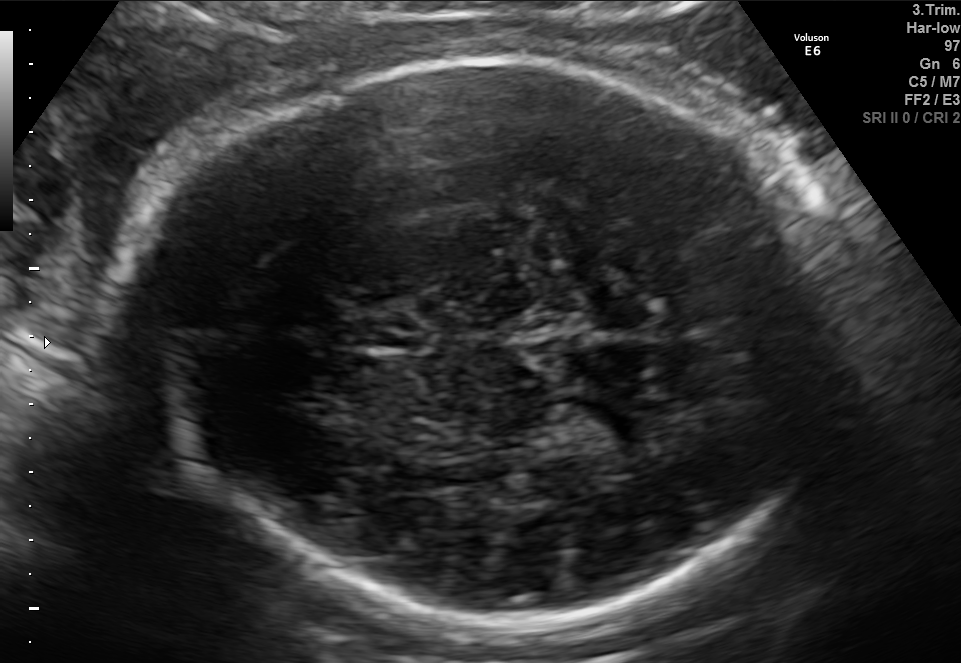
In this fetal brain, trans-thalamic plane, give the bounding box of the fetal head.

[123,57,844,620]